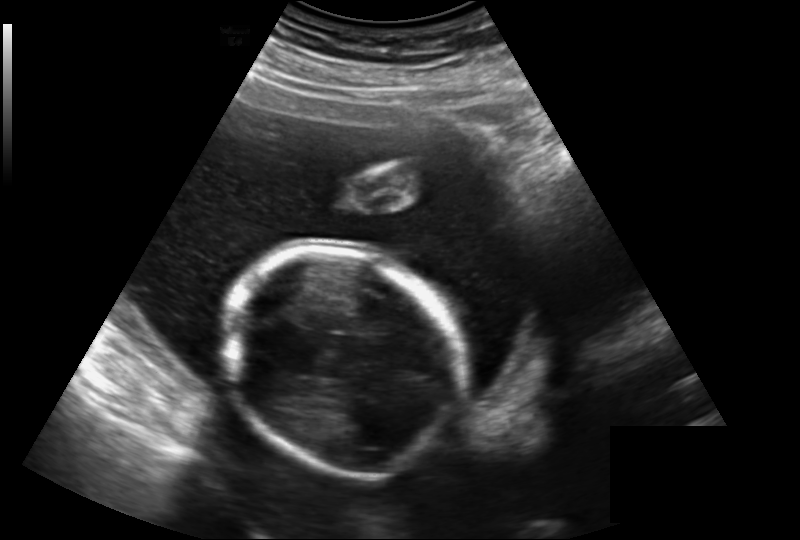
Estimate the fetal head circumference from this 2D ultrasound.

Head circumference: 163.1 mm (image width 175.3 mm).